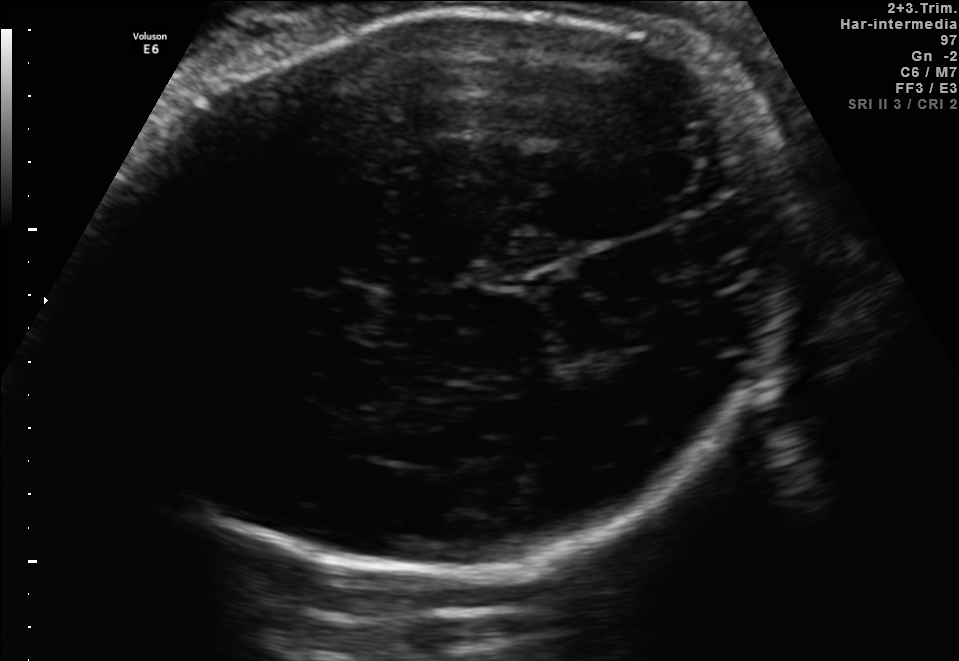
Fetal brain, trans-thalamic plane. Where is the fetal head?

Head bounding box: [98,6,797,571]